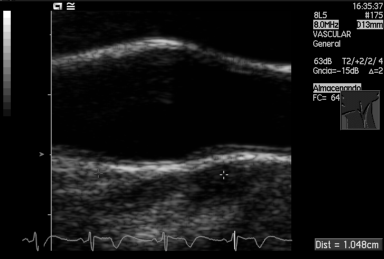
This is a 2D ultrasound frame. Does it show fetal abdomen, fetal brain, fetal femur, fetal thorax, maternal cervix, or other? If it's fetal brain and one of the three standard brain planes (trans-thalamic, trans-cerebellum, trans-ventricular), name which.

Other